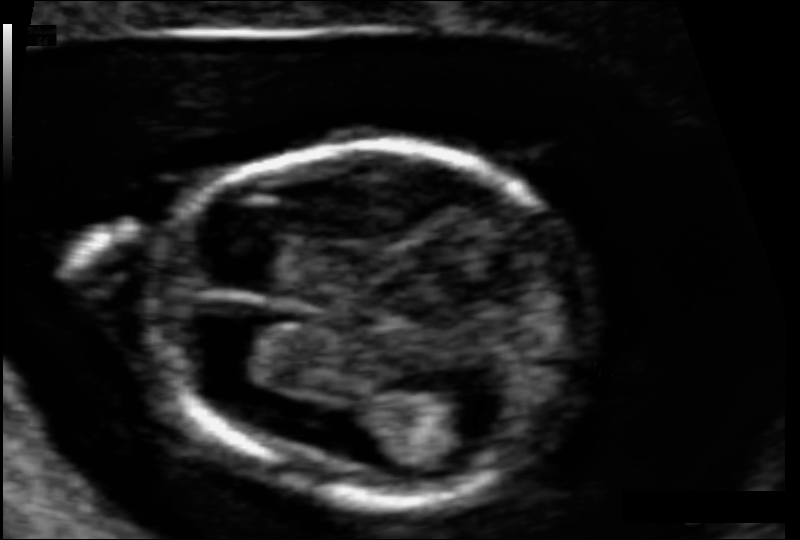
Estimate the fetal head circumference from this 2D ultrasound. Image width: 50.1 mm.

Head circumference: 81.6 mm.